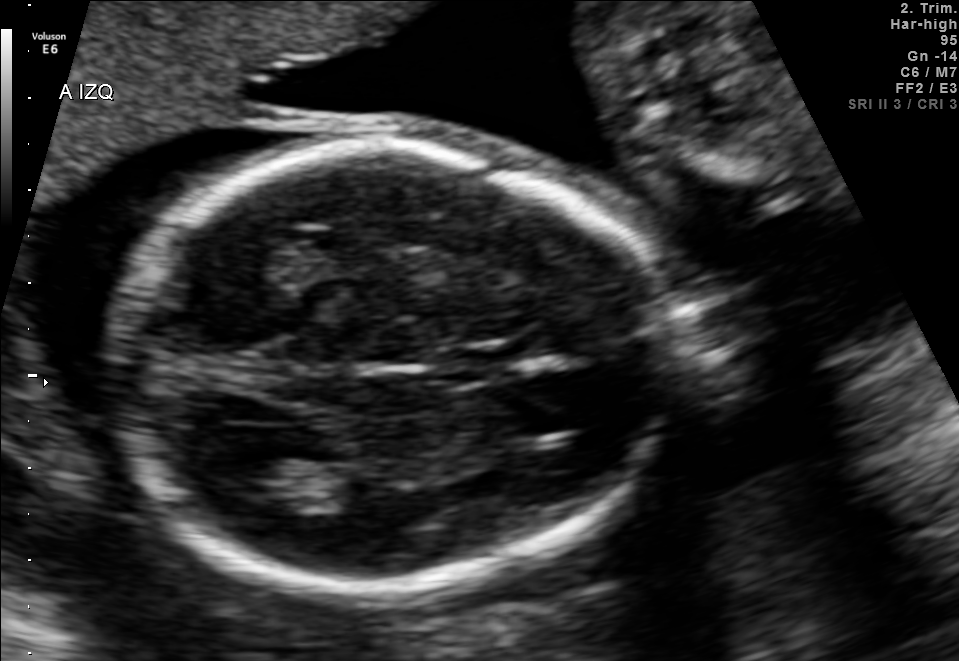
Fetal brain, trans-thalamic plane. Give [x1,y1,x2,y2] bounding boxes for each visible structure among: fetal head, CSP, LV.

Head: [108,143,677,588]
CSP: [452,343,529,385]
Lateral ventricle: [222,464,320,509]